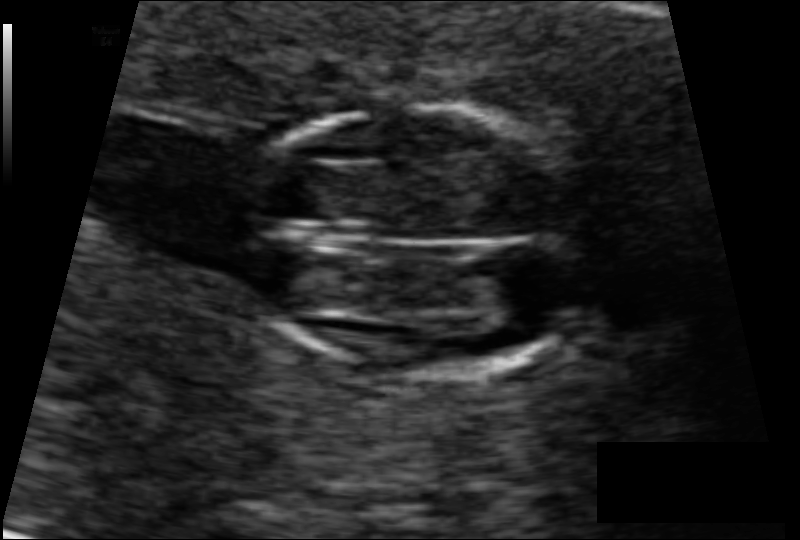
Fetal head ultrasound. Image width: 60.3 mm. Locate the fetal head.

Head: [239,108,582,375]